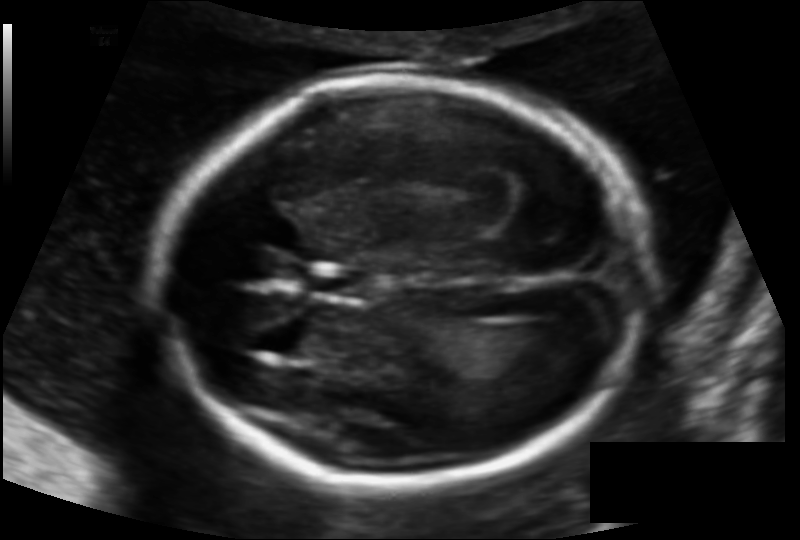
From this fetal ultrasound, estimate the head circumference (image width 97.8 mm).

Head circumference: 177.1 mm.